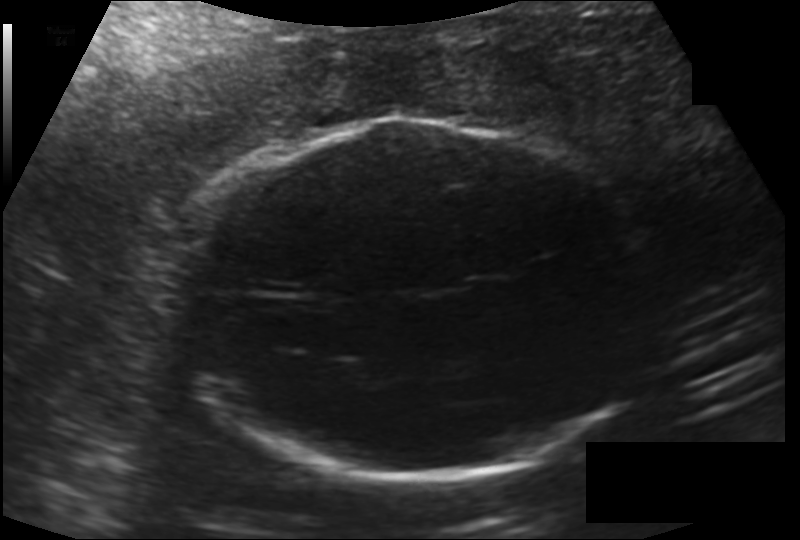
Measure the fetal head circumference shown in this ultrasound image. Image width: 140.8 mm.

Head circumference: 238.5 mm.